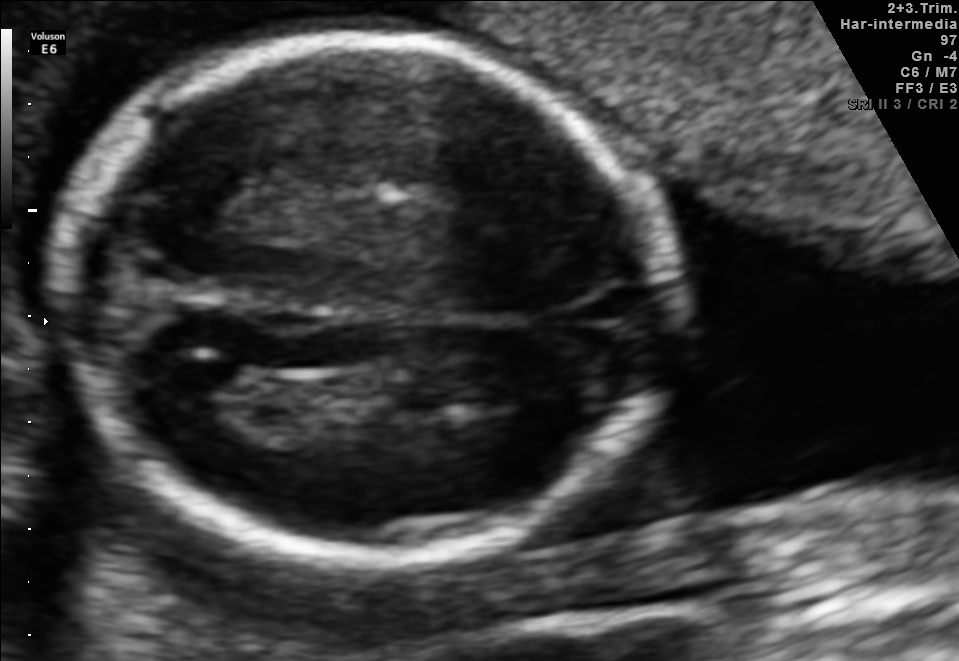
In this fetal brain, trans-thalamic plane, give bounding boxes for the head outline, cavum septum pellucidum (CSP), and lateral ventricle (LV), where visible.

Head: [60,38,671,559]
Lateral ventricle: [226,379,361,433]